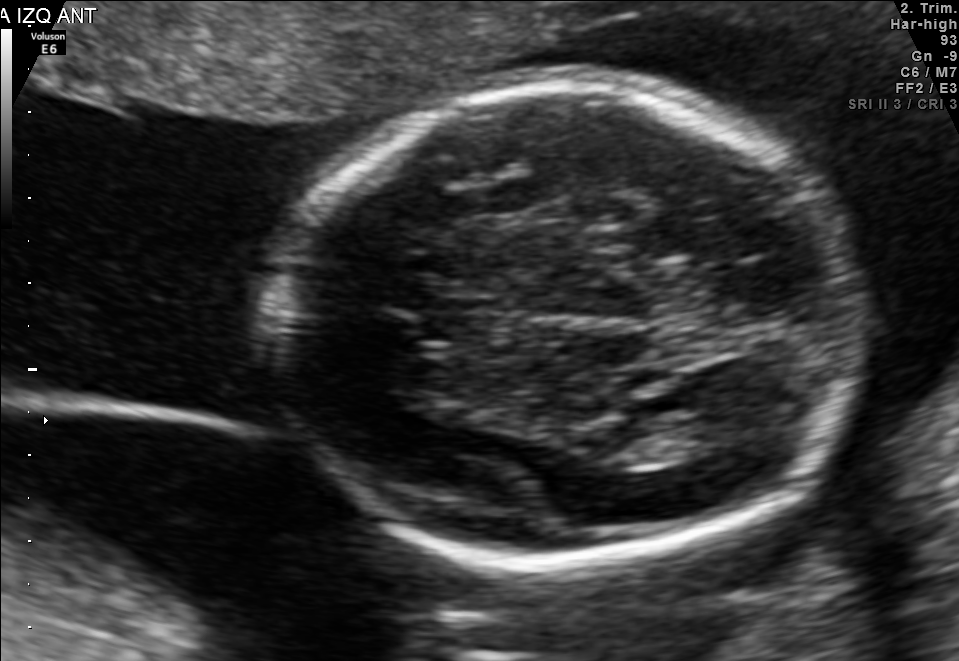
In this fetal brain, trans-thalamic plane, give the bounding box of the fetal head.

[277,85,866,564]